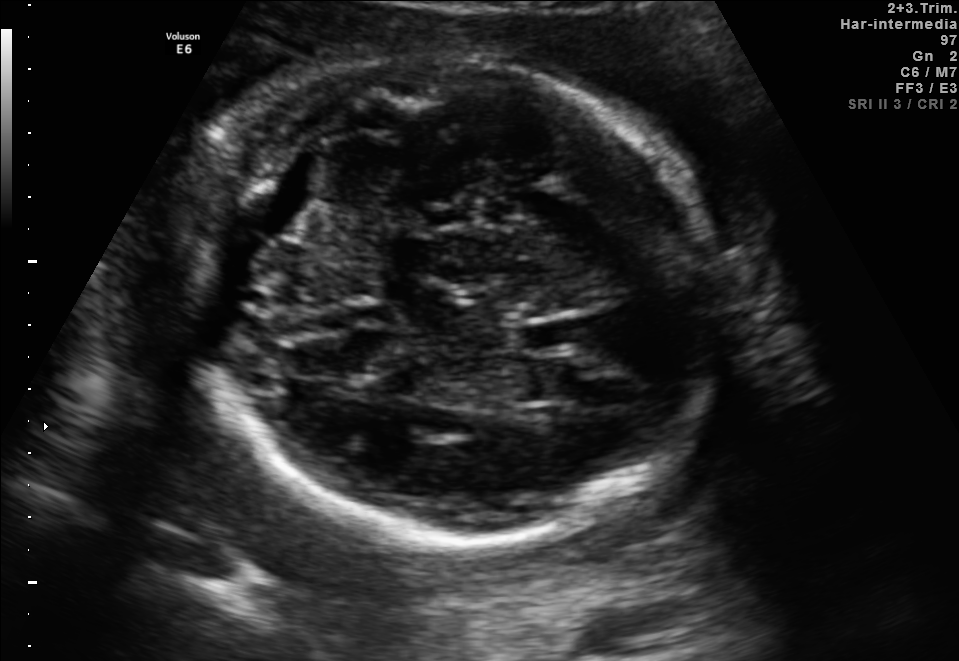
Fetal brain, trans-thalamic plane. Locate the fetal head.

Head: [162,56,727,537]